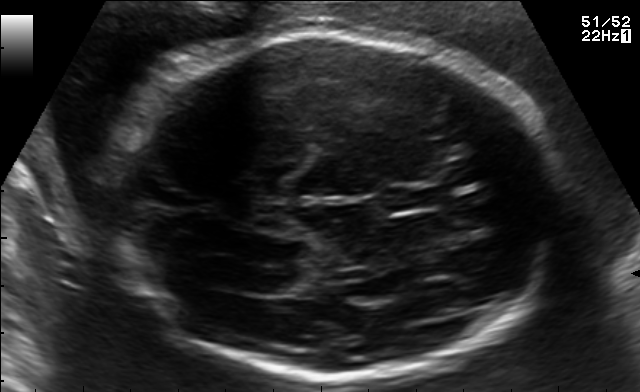
Fetal brain, trans-ventricular plane. Locate the fetal head and, if visible, the cavum septum pellucidum (CSP) and lateral ventricle (LV). Give bounding boxes as [x1,y1,x2,y2].

Head: [97,28,575,383]
CSP: [384,186,437,214]
Lateral ventricle: [229,262,293,295]